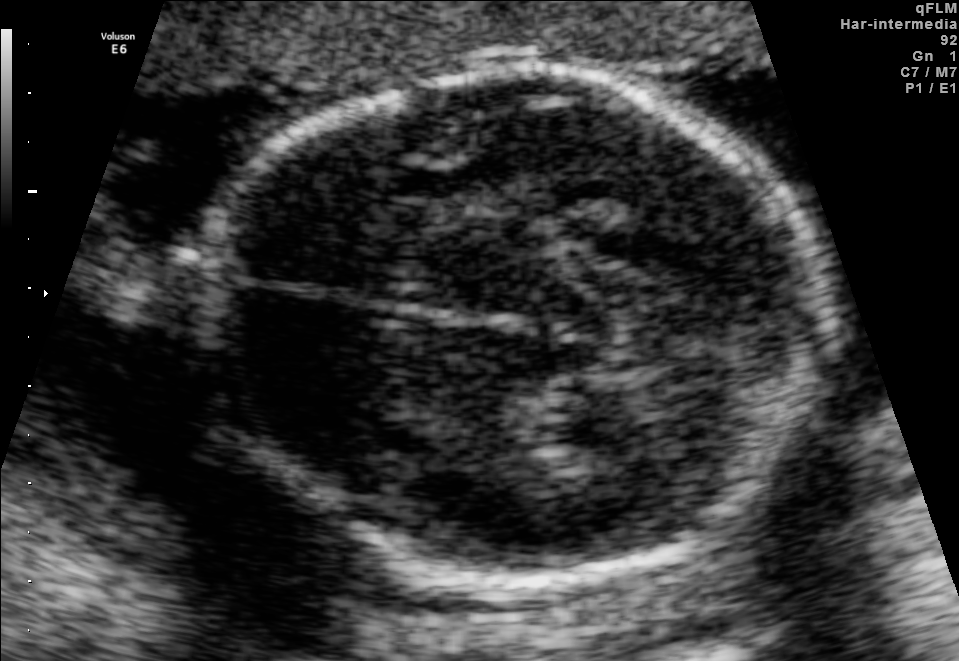
Fetal brain, trans-thalamic plane. Locate the fetal head.

Head: [209,70,834,583]